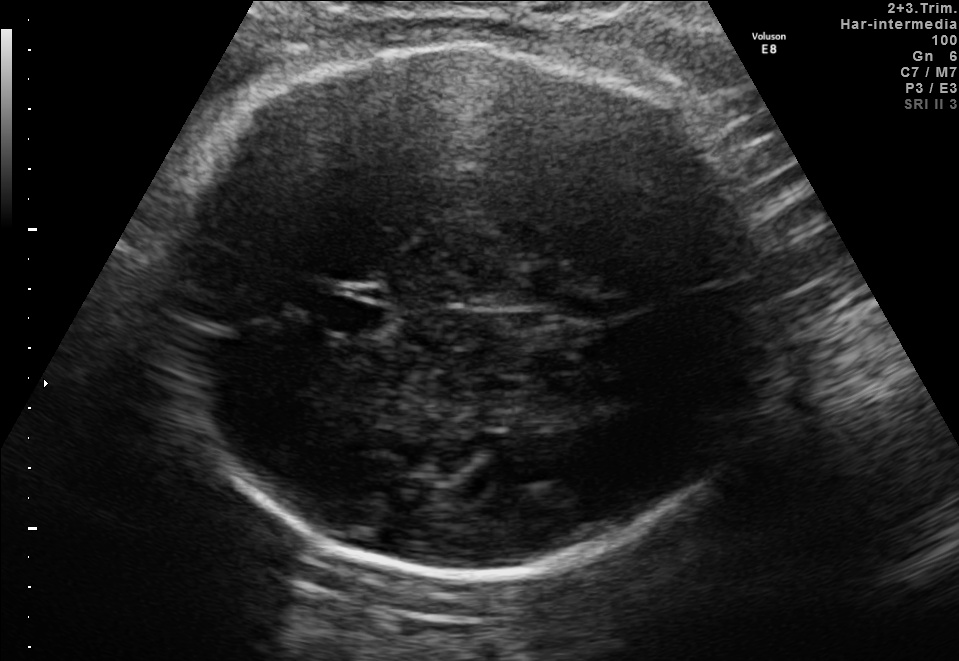
Fetal brain, trans-thalamic plane. Locate the fetal head and, if visible, the cavum septum pellucidum (CSP) and lateral ventricle (LV). Give bounding boxes as [x1,y1,x2,y2].

Head: [157,44,770,573]
CSP: [322,292,384,340]